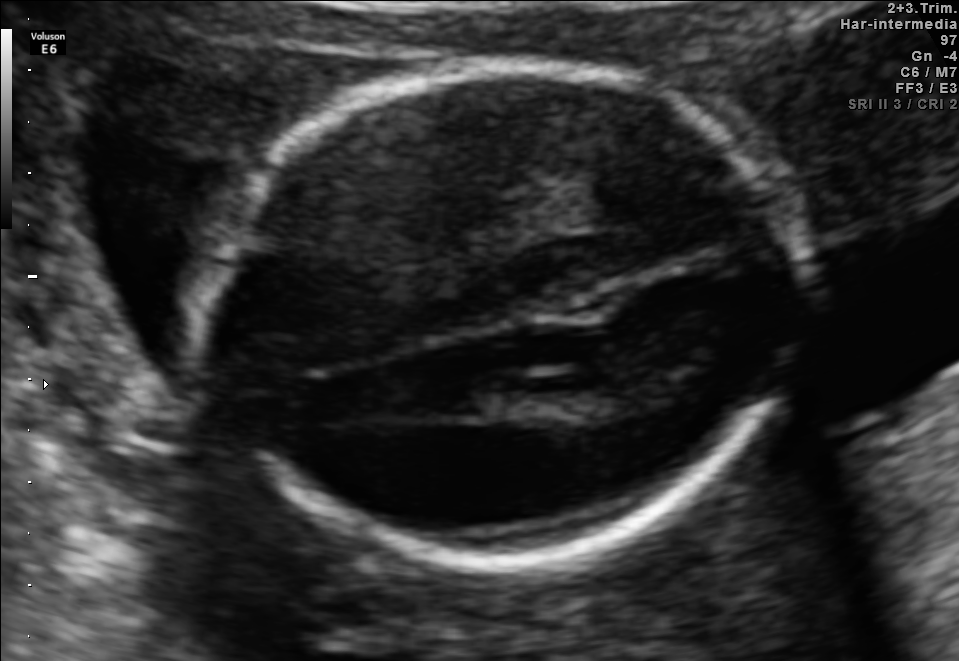
Fetal brain, trans-thalamic plane. Locate the fetal head and, if visible, the cavum septum pellucidum (CSP) and lateral ventricle (LV). Give bounding boxes as [x1,y1,x2,y2].

Head: [207,61,794,568]